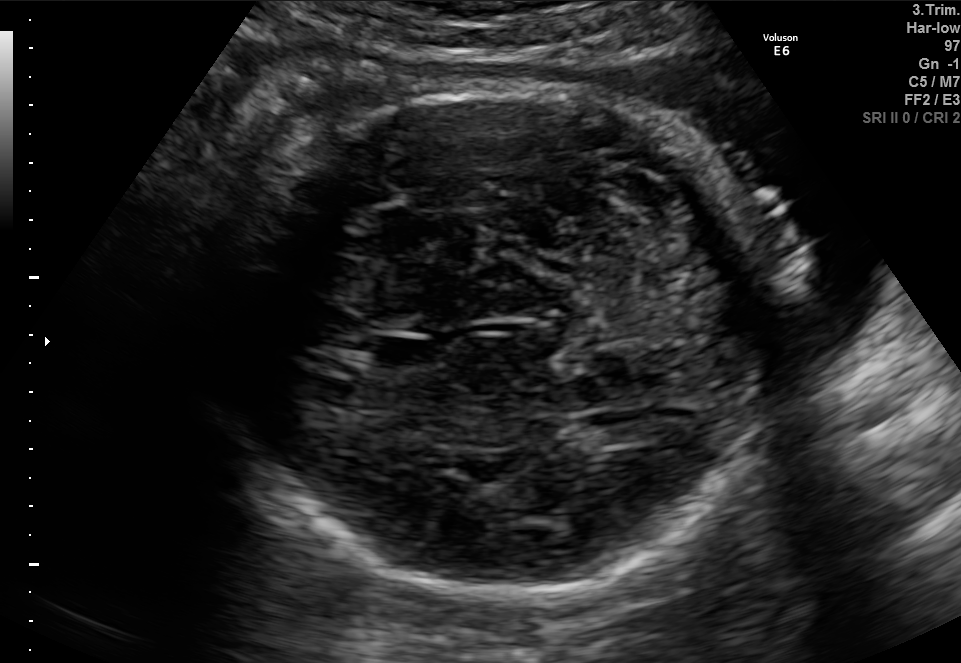
Fetal brain, trans-cerebellum plane. Give [x1,y1,x2,y2] bounding boxes for each visible structure among: fetal head, CSP, LV.

Head: [209,87,780,590]
CSP: [373,333,438,371]